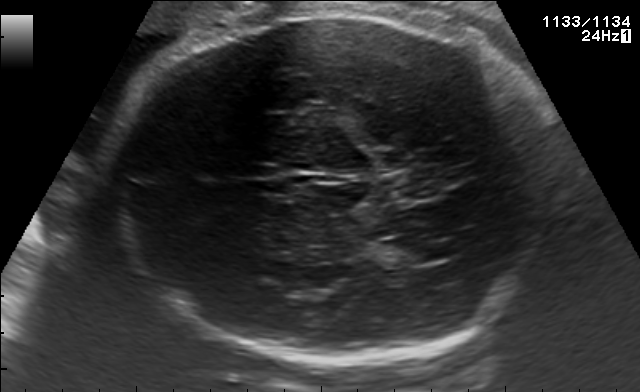
Fetal brain, trans-ventricular plane. Locate the fetal head.

Head: [108,11,565,365]